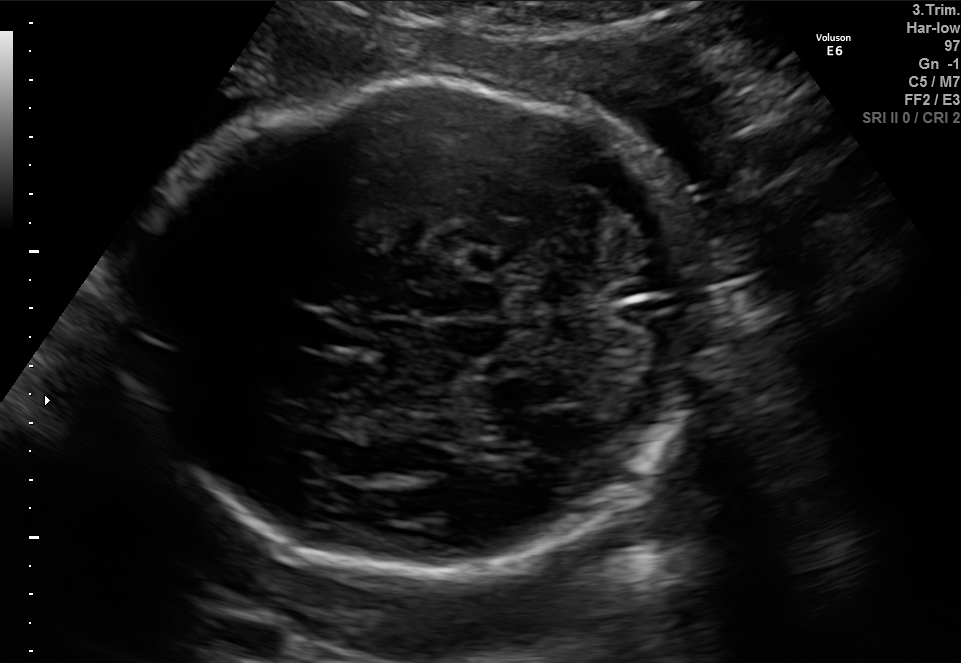
Fetal brain, trans-cerebellum plane. Where is the fetal head?

Head bounding box: [126,77,698,578]